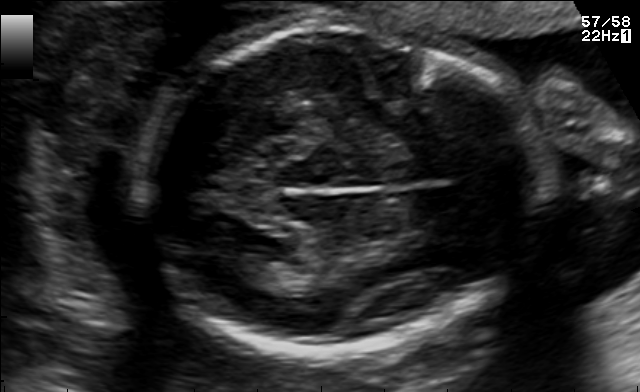
In this fetal brain, trans-thalamic plane, give the bounding box of the fetal head.

[141,23,541,352]